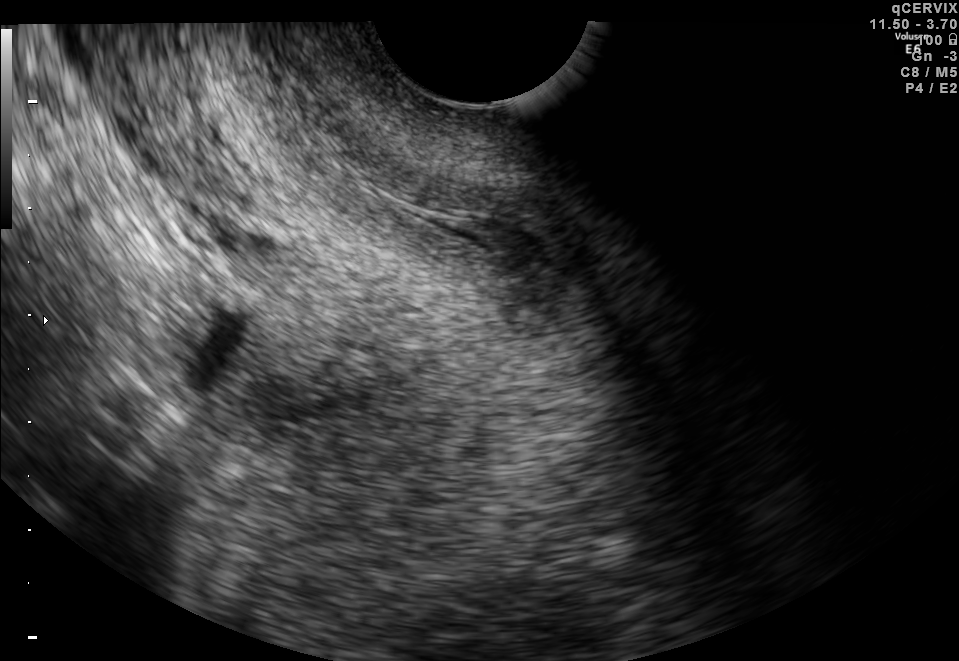
This is a 2D ultrasound frame. Does it show fetal abdomen, fetal brain, fetal femur, fetal thorax, maternal cervix, or other? If it's fetal brain and one of the three standard brain planes (trans-thalamic, trans-cerebellum, trans-ventricular), name which.

Maternal cervix